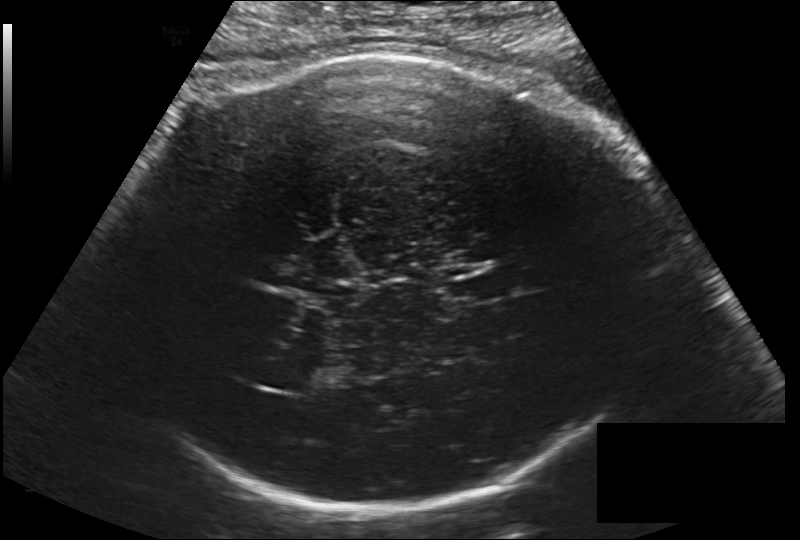
Fetal head ultrasound. Image width: 162.2 mm. Locate the fetal head and, if visible, the cavum septum pellucidum (CSP) and lateral ventricle (LV). Give bounding boxes as [x1,y1,x2,y2].

Head: [113,50,658,508]
CSP: [439,268,508,312]
Lateral ventricle: [264,361,319,394]